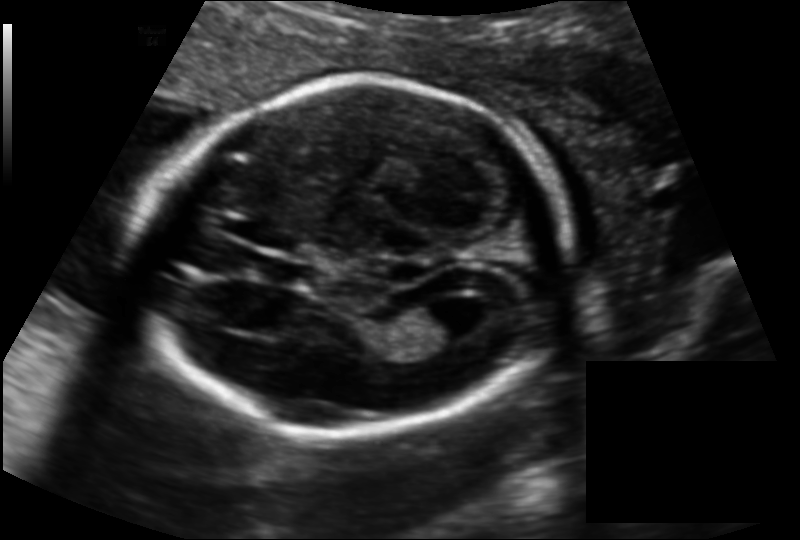
Fetal head ultrasound. Image width: 107.9 mm. Locate the cavum septum pellucidum.

CSP: [257,252,312,290]